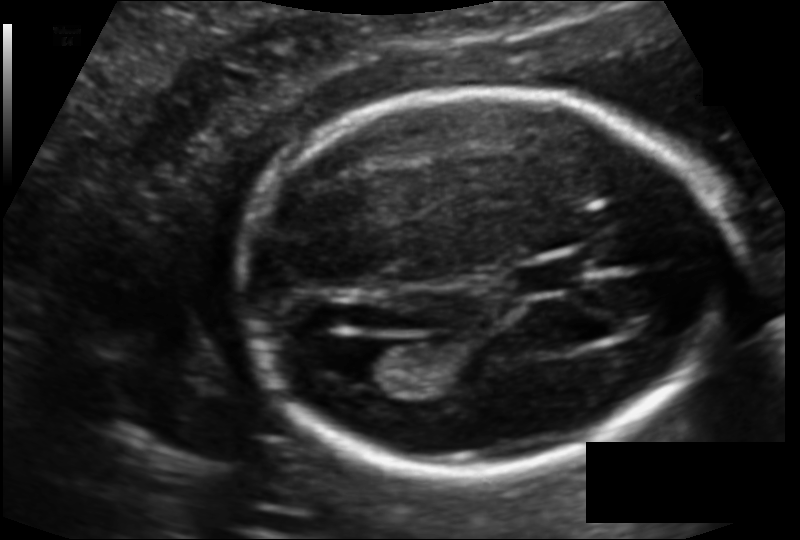
In this fetal head ultrasound, give the bounding box of the lateral ventricle. Image width: 96.9 mm.

[334,339,411,387]